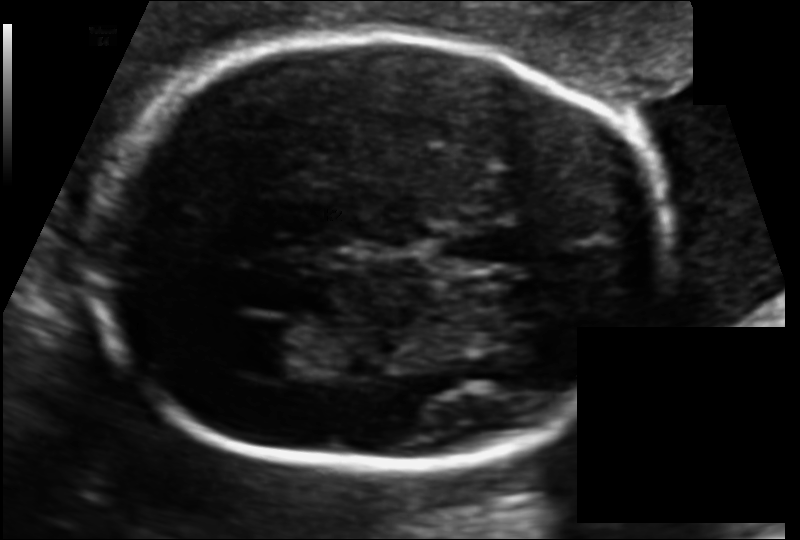
Fetal head ultrasound. Image width: 89.0 mm. Locate the fetal head.

Head: [88,37,679,469]